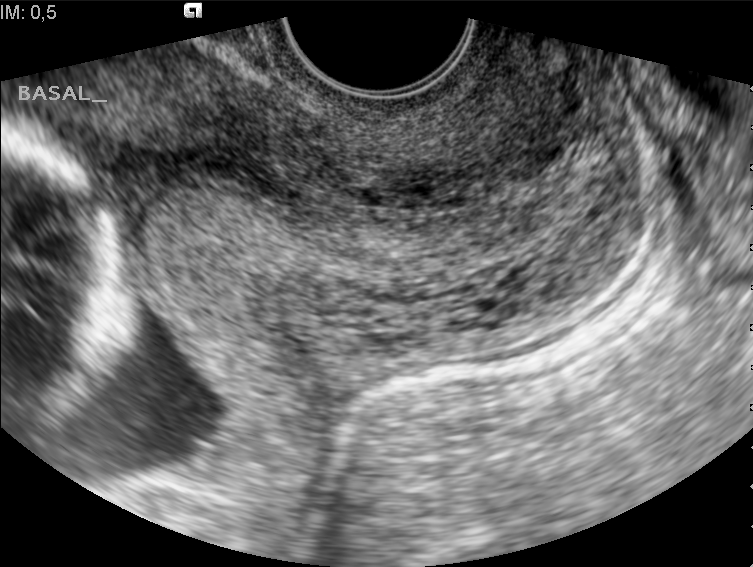
Which standard ultrasound plane is shown: fetal abdomen, fetal brain, fetal femur, fetal thorax, maternal cervix, or other? If it's fetal brain and one of the three standard brain planes (trans-thalamic, trans-cerebellum, trans-ventricular), name which.

Maternal cervix